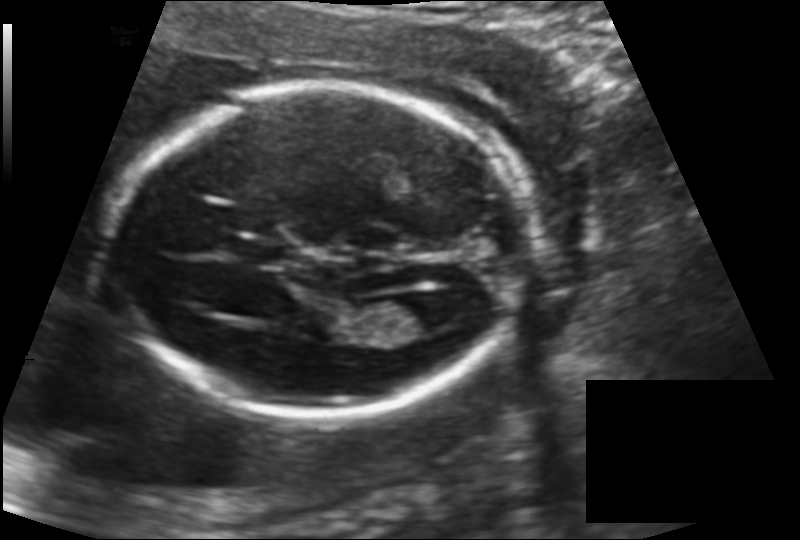
Estimate the fetal head circumference from this 2D ultrasound. Image width: 113.5 mm.

Head circumference: 172.7 mm.